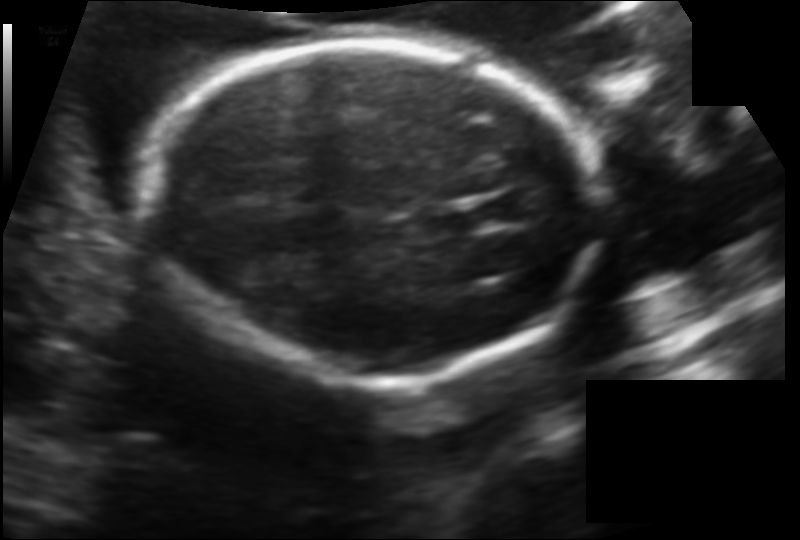
Fetal head ultrasound. Image width: 108.5 mm. Where is the fetal head?

Head bounding box: [148,41,589,383]